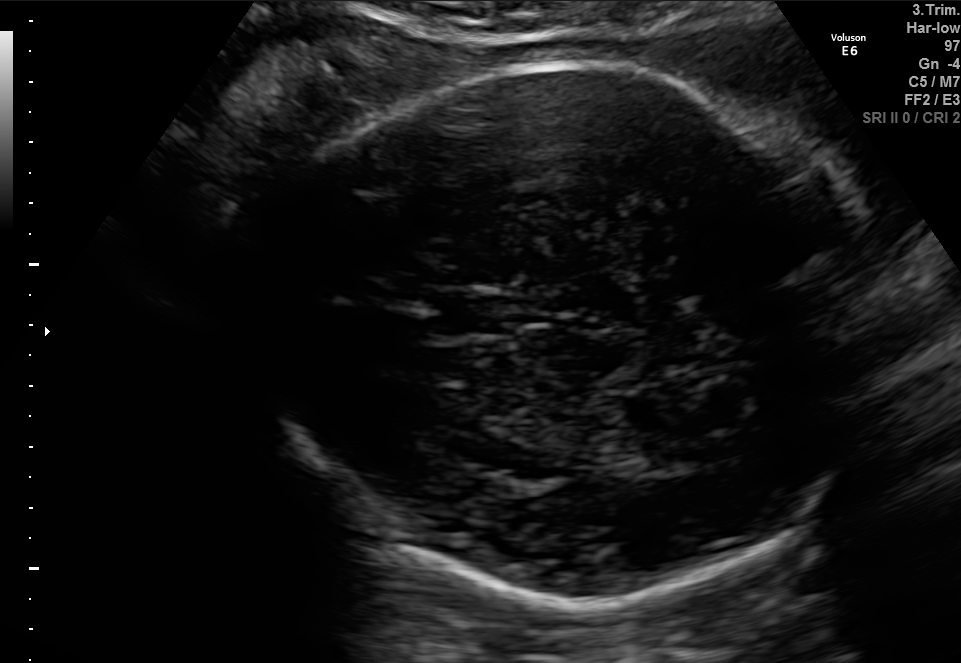
Fetal brain, trans-thalamic plane. Locate the cavum septum pellucidum.

CSP: [425,295,512,334]